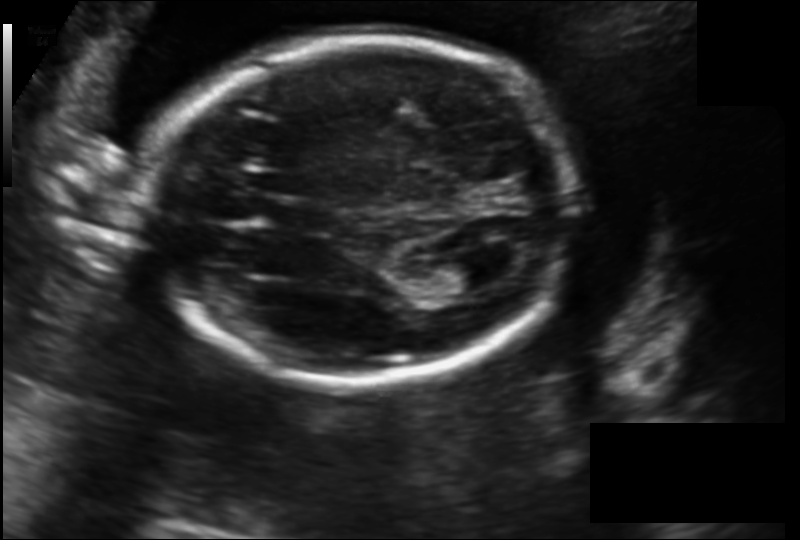
Estimate the fetal head circumference from this 2D ultrasound.

Head circumference: 189.9 mm (image width 121.4 mm).